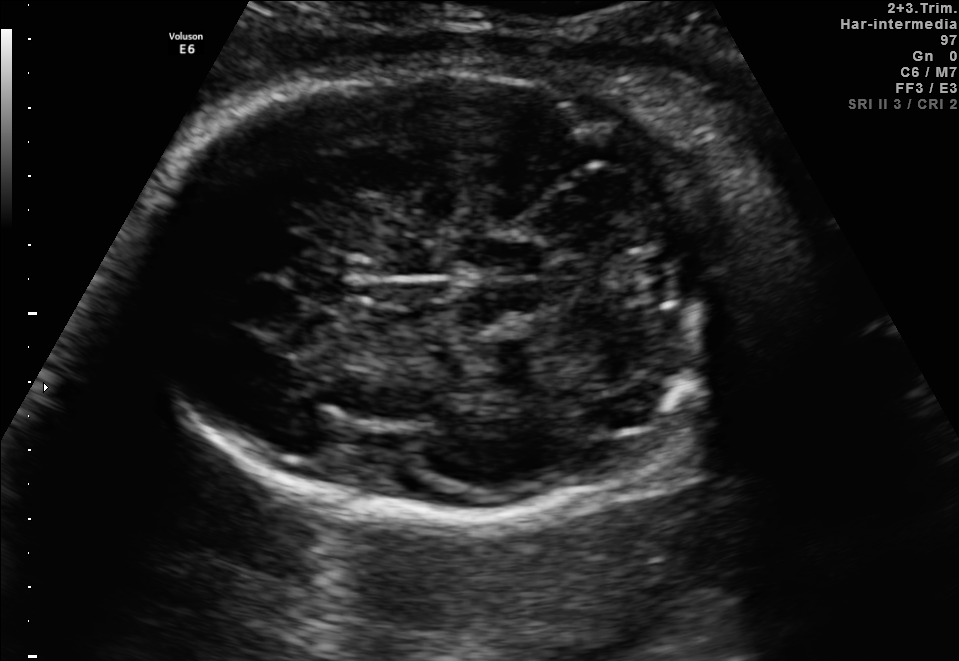
Fetal brain, trans-cerebellum plane. Where is the cavum septum pellucidum?

CSP bounding box: [287,262,346,309]